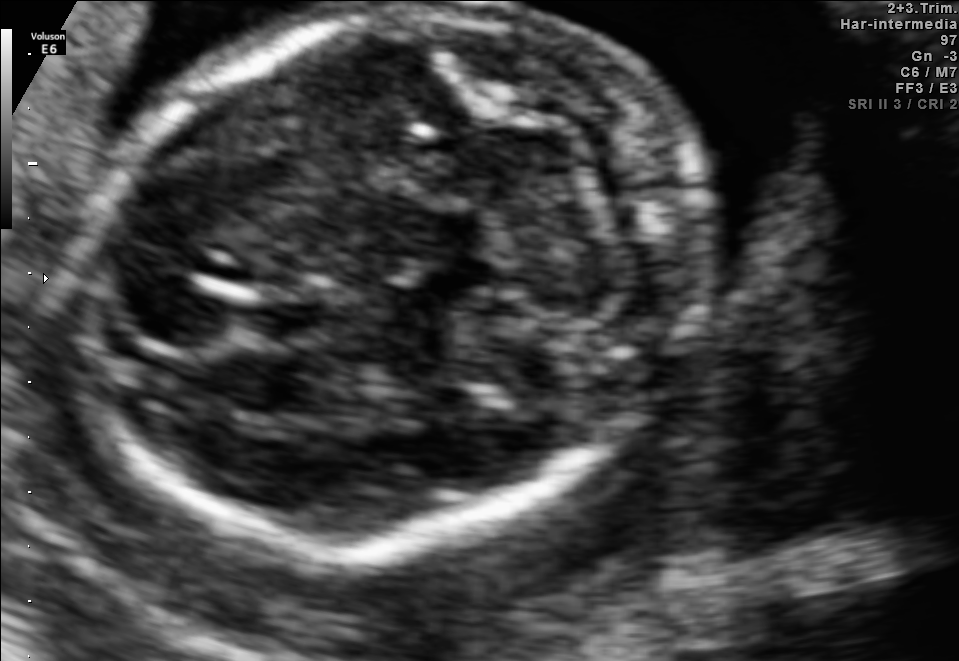
In this fetal brain, trans-cerebellum plane, give bounding boxes for the head outline, cavum septum pellucidum (CSP), and lateral ventricle (LV), where visible.

Head: [83,6,700,543]